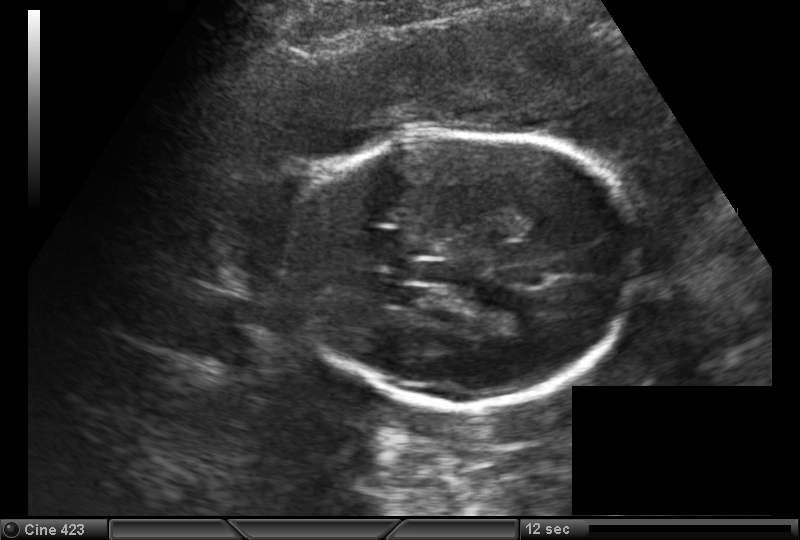
Fetal head ultrasound. Image width: 138.2 mm. Give [x1,y1,x2,y2] bounding boxes for each visible structure among: fetal head, CSP, LV.

Head: [289,132,636,409]
CSP: [402,260,451,282]